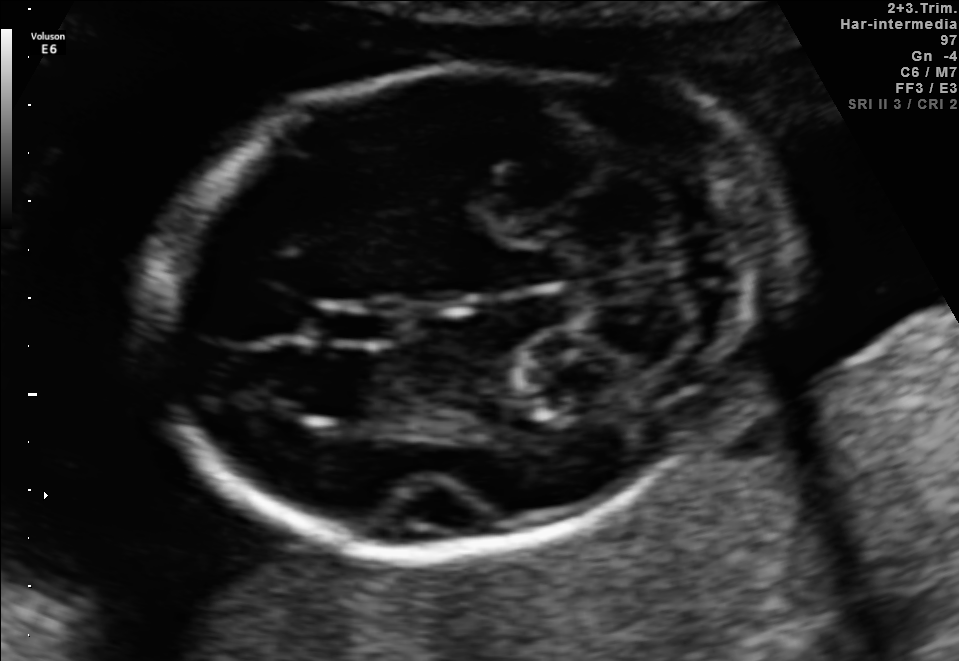
Fetal brain, trans-cerebellum plane. Give [x1,y1,x2,y2] bounding boxes for each visible structure among: fetal head, CSP, LV.

Head: [149,61,798,550]
CSP: [320,306,395,343]